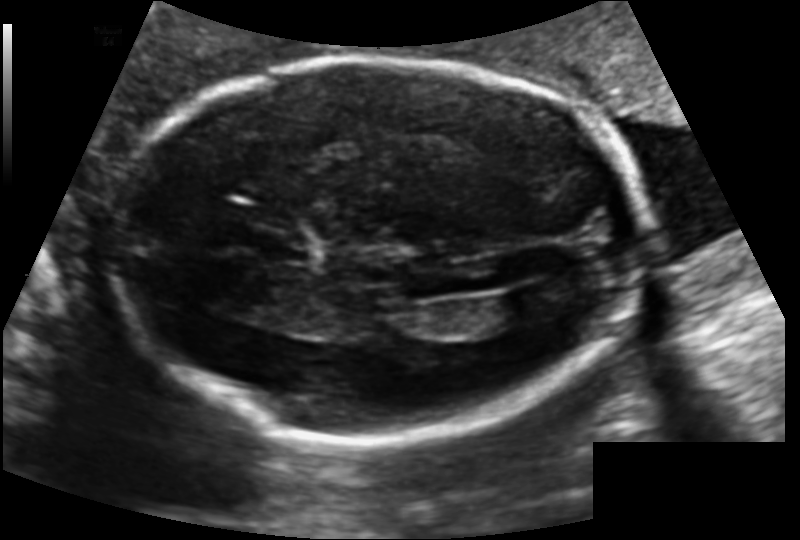
Fetal head ultrasound. Image width: 105.0 mm. Locate the lateral ventricle.

Lateral ventricle: [494,279,565,328]